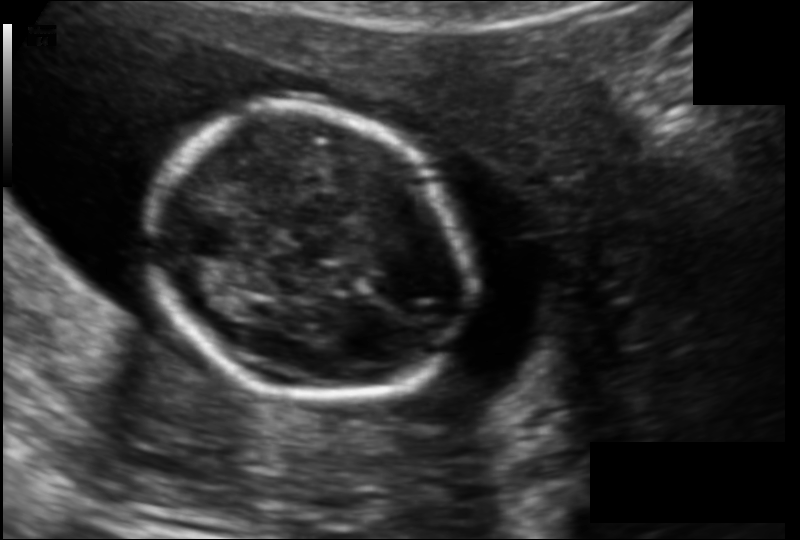
Measure the fetal head circumference shown in this ultrasound image. Image width: 98.4 mm.

Head circumference: 122.9 mm.